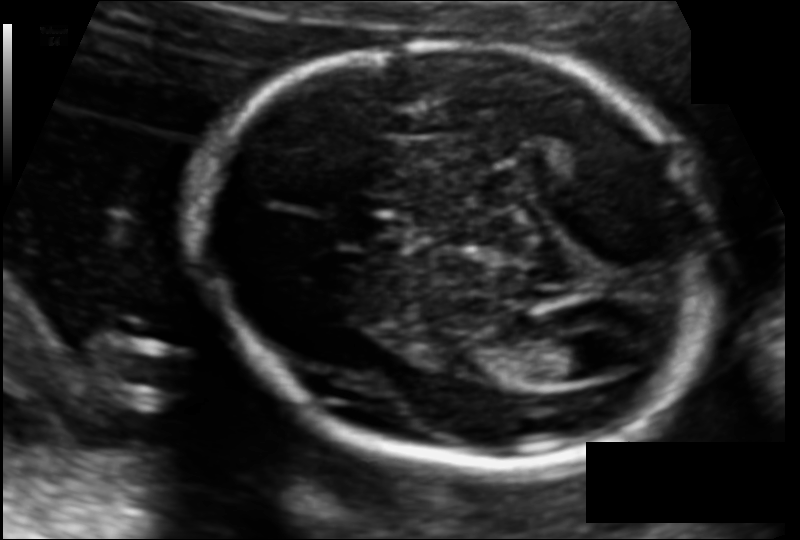
In this fetal head ultrasound, give bounding boxes for the head outline, cavum septum pellucidum (CSP), and lateral ventricle (LV), where visible. Image width: 87.7 mm.

Head: [194,42,717,458]
CSP: [331,211,403,249]
Lateral ventricle: [525,328,614,386]